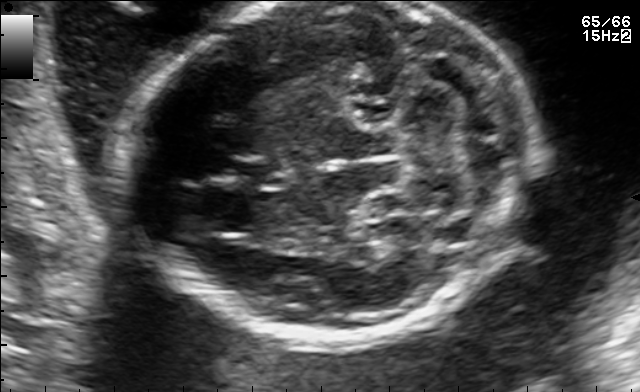
This is a 2D ultrasound frame. Does it show fetal abdomen, fetal brain, fetal femur, fetal thorax, maternal cervix, or other? If it's fetal brain and one of the three standard brain planes (trans-thalamic, trans-cerebellum, trans-ventricular), name which.

Fetal brain (trans-cerebellum plane)